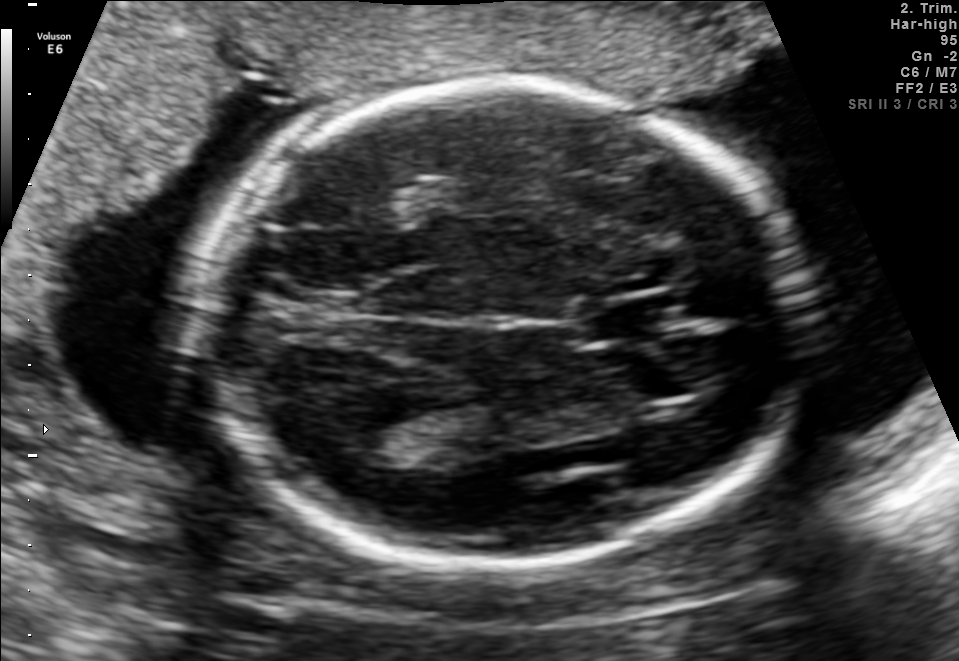
Fetal brain, trans-thalamic plane. Locate the fetal head.

Head: [200,83,789,560]